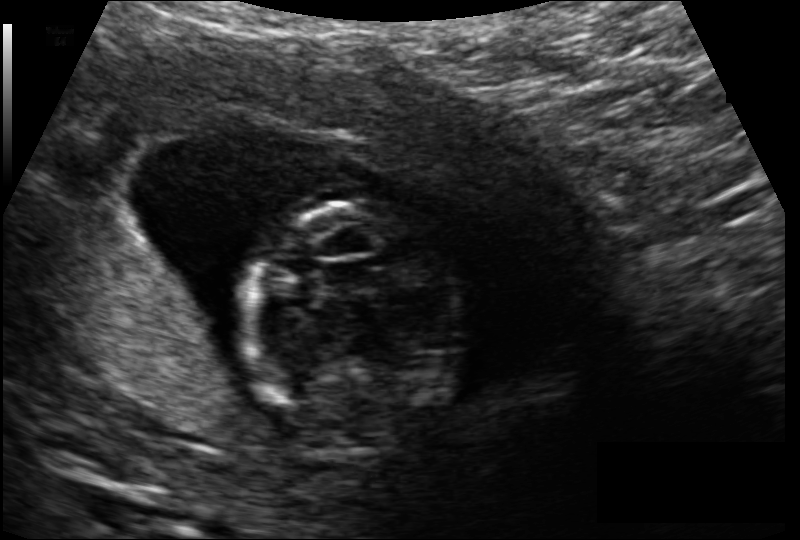
In this fetal head ultrasound, give the bounding box of the fetal head. Image width: 94.0 mm.

[241,199,467,455]